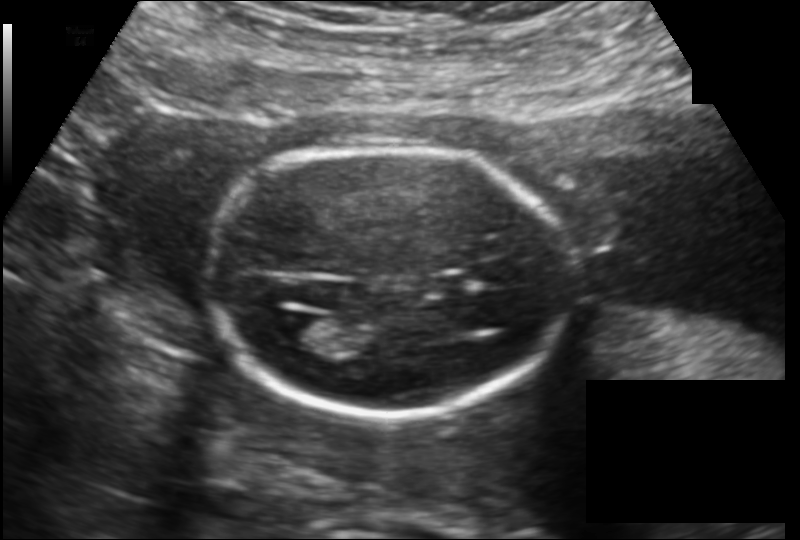
Fetal head ultrasound. Image width: 119.1 mm. Where is the lateral ventricle?

Lateral ventricle bounding box: [272,310,326,347]